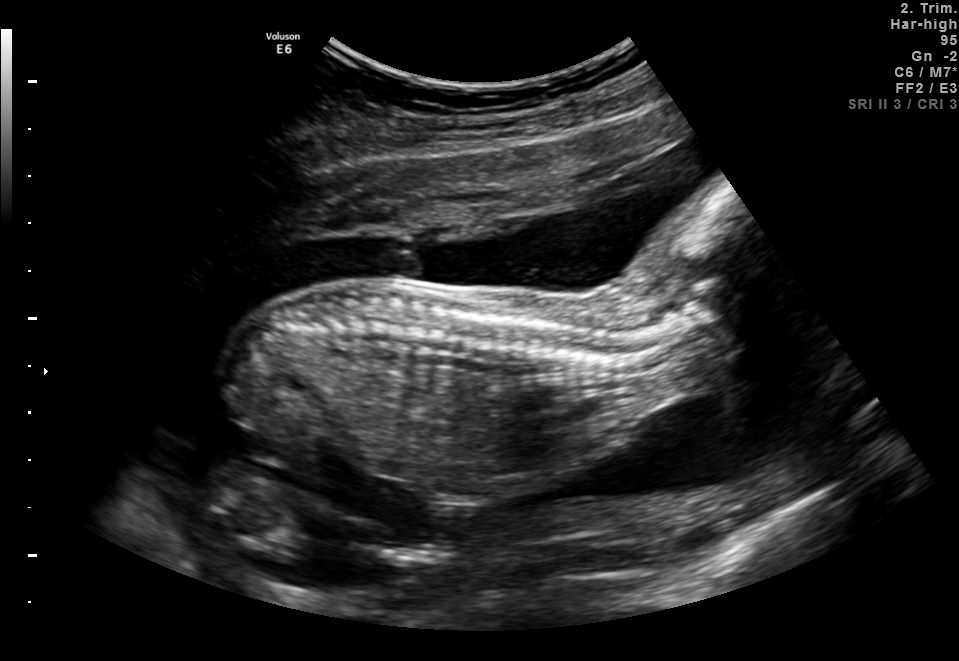
This is a 2D ultrasound frame. Does it show fetal abdomen, fetal brain, fetal femur, fetal thorax, maternal cervix, or other? If it's fetal brain and one of the three standard brain planes (trans-thalamic, trans-cerebellum, trans-ventricular), name which.

Other